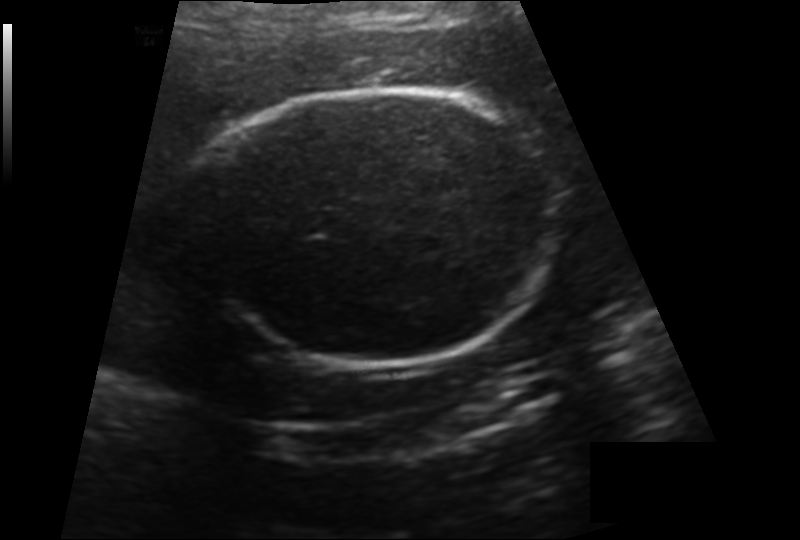
Estimate the fetal head circumference from this 2D ultrasound. Image width: 133.0 mm.

Head circumference: 176.3 mm.